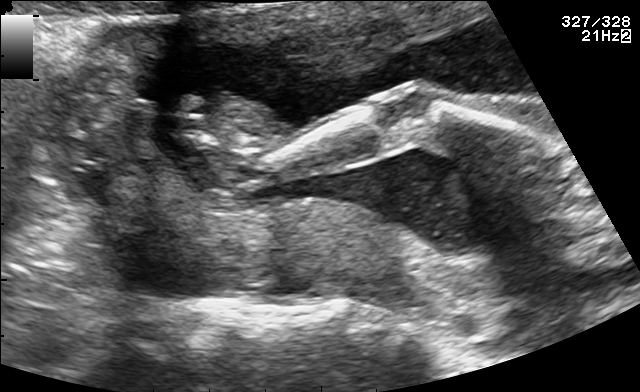
Classify this ultrasound image as one of these — fetal abdomen, fetal brain, fetal femur, fetal thorax, maternal cervix, or other. If it's fetal brain and one of the three standard brain planes (trans-thalamic, trans-cerebellum, trans-ventricular), name which.

Other